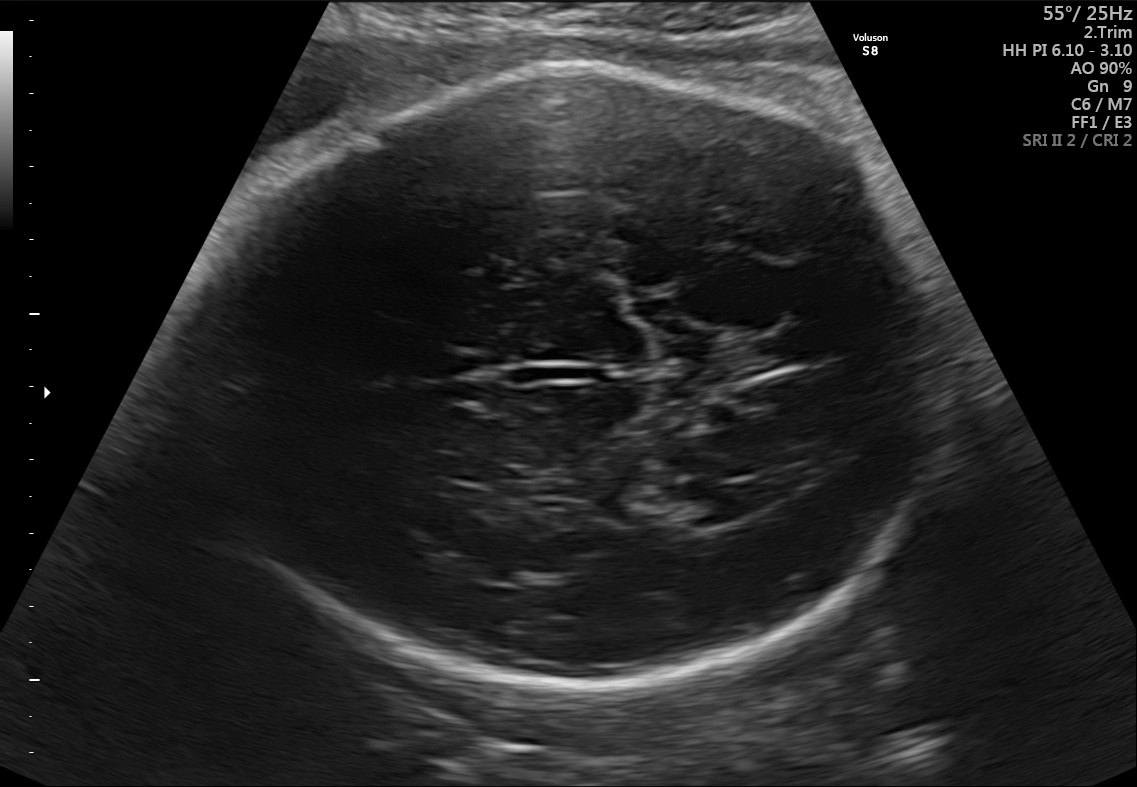
In this fetal brain, trans-ventricular plane, give the bounding box of the fetal head.

[186,65,953,691]